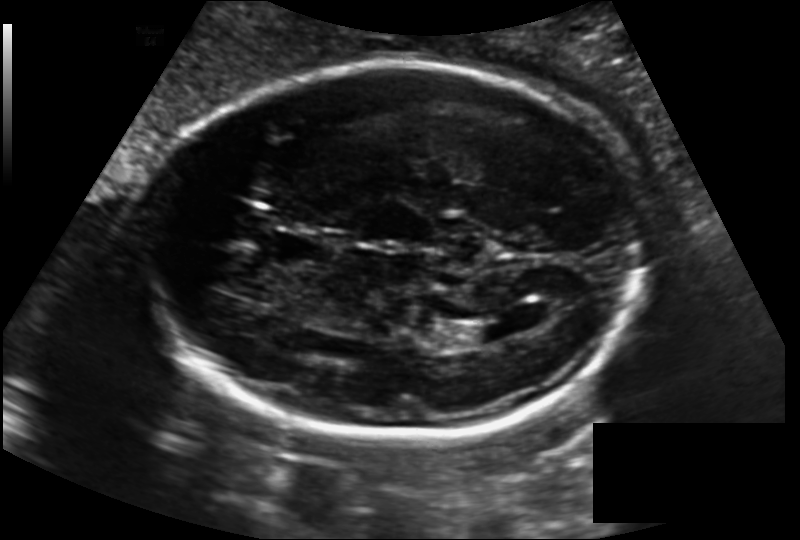
Fetal head ultrasound. Image width: 130.6 mm. Locate the lateral ventricle.

Lateral ventricle: [459,318,510,348]